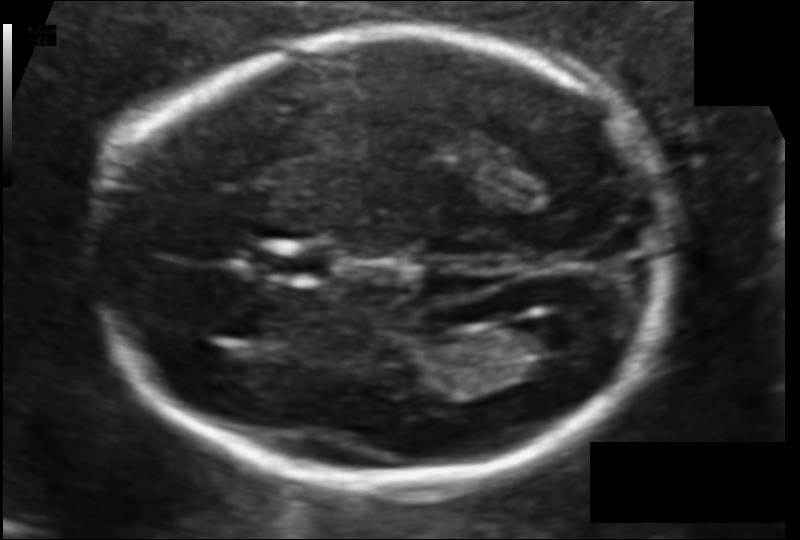
Fetal head ultrasound. Image width: 85.0 mm. Where is the fetal head?

Head bounding box: [98,32,670,485]